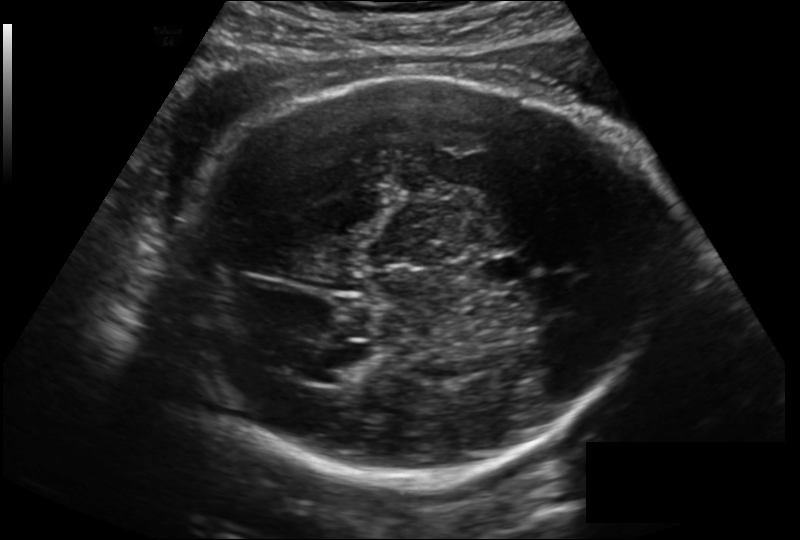
In this fetal head ultrasound, give the bounding box of the fetal head. Image width: 159.3 mm.

[167,76,657,477]